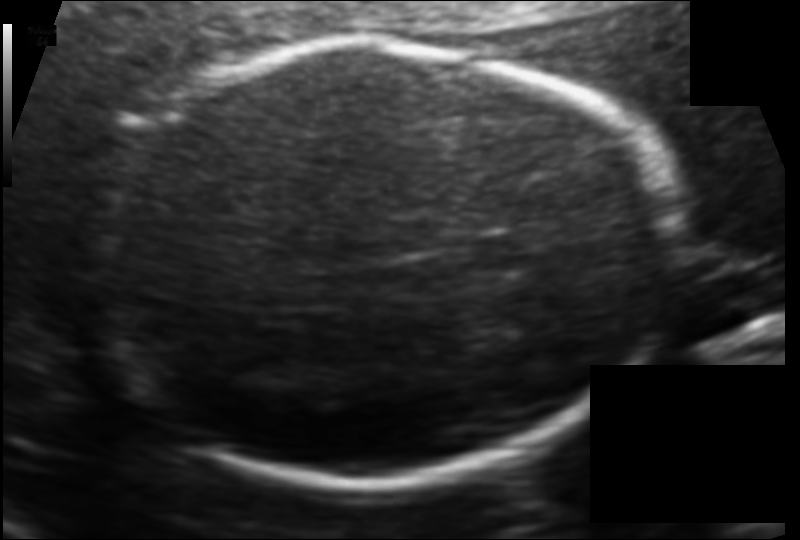
Fetal head ultrasound. Image width: 91.1 mm. Where is the fetal head?

Head bounding box: [86,42,677,480]